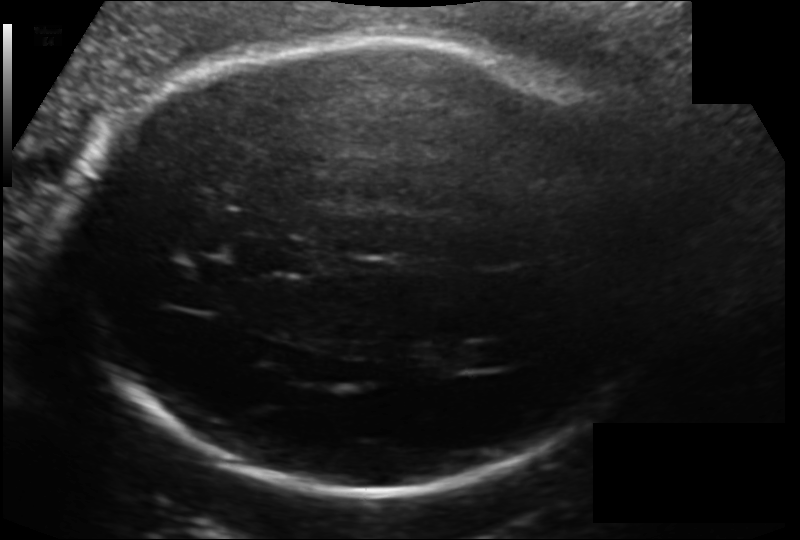
Fetal head ultrasound. Image width: 123.2 mm. Where is the lateral ventricle?

Lateral ventricle bounding box: [459,342,514,370]